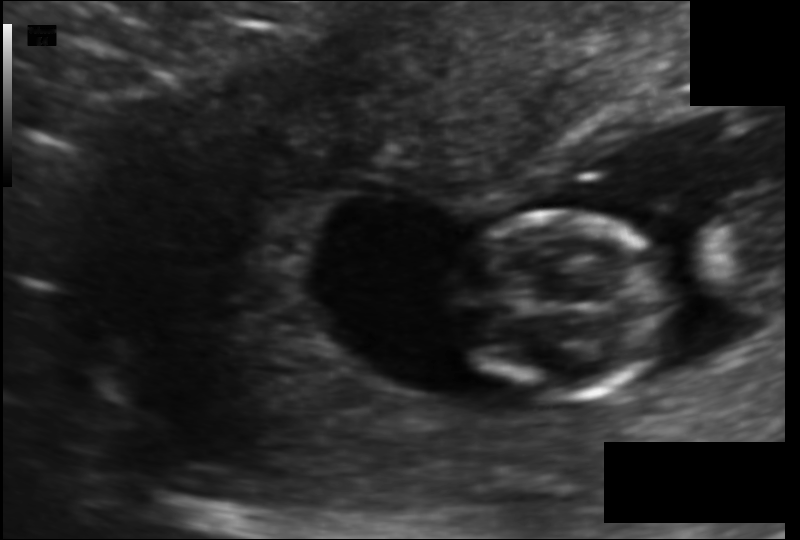
In this fetal head ultrasound, give bounding boxes for the head outline, cavum septum pellucidum (CSP), and lateral ventricle (LV), where visible. Image width: 82.9 mm.

Head: [450,212,670,400]